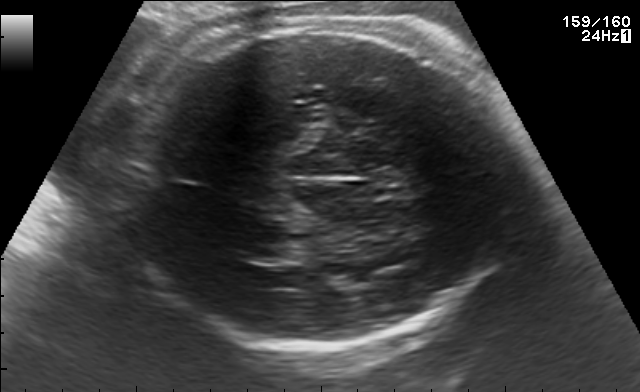
Fetal brain, trans-thalamic plane. Where is the fetal head?

Head bounding box: [115,16,526,348]